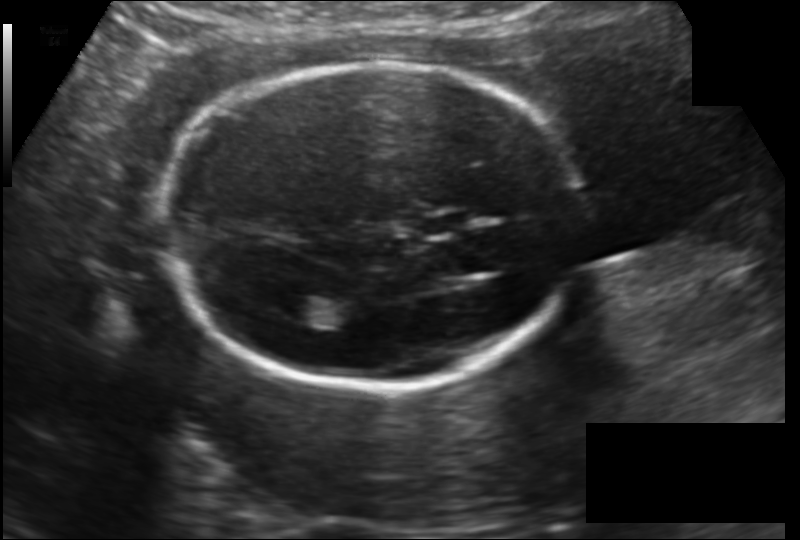
In this fetal head ultrasound, give the bounding box of the lateral ventricle. Image width: 118.1 mm.

[276,293,323,326]